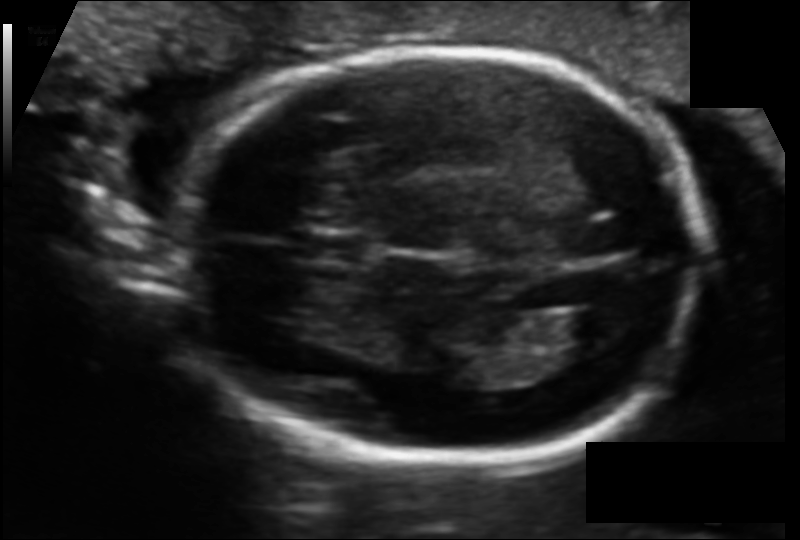
Measure the fetal head circumference shown in this ultrasound image. Image width: 86.3 mm.

Head circumference: 166.9 mm.